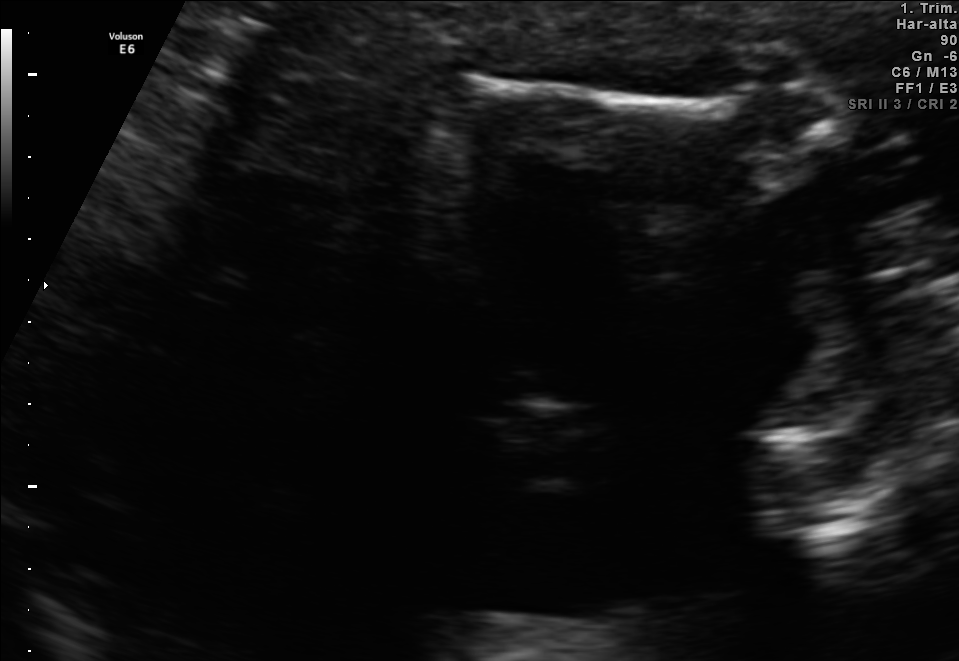
Classify this ultrasound image as one of these — fetal abdomen, fetal brain, fetal femur, fetal thorax, maternal cervix, or other. If it's fetal brain and one of the three standard brain planes (trans-thalamic, trans-cerebellum, trans-ventricular), name which.

Other